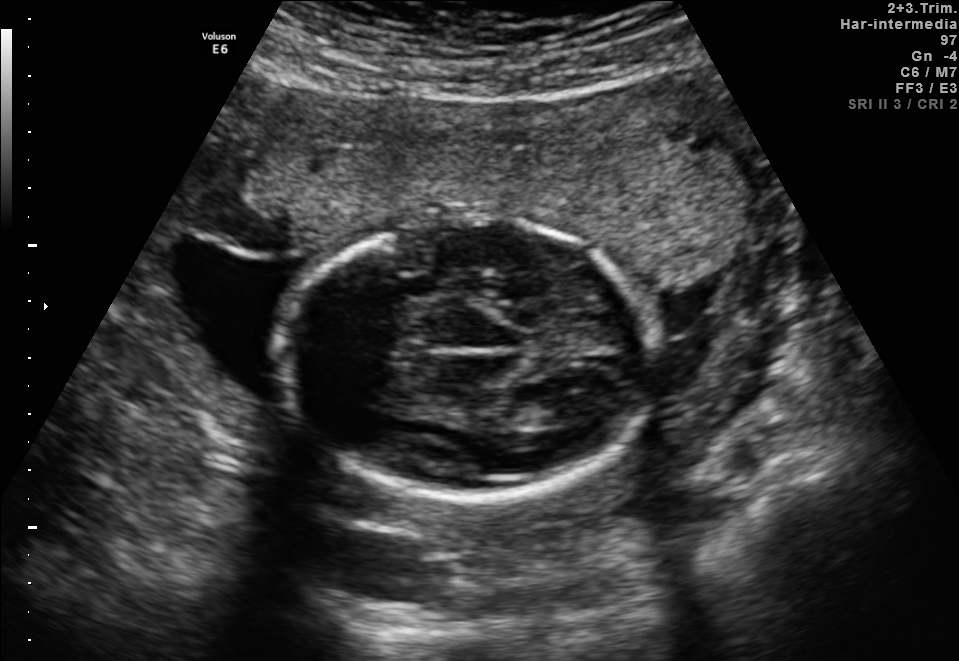
Fetal brain, trans-thalamic plane. Locate the lateral ventricle.

Lateral ventricle: [533,389,595,430]